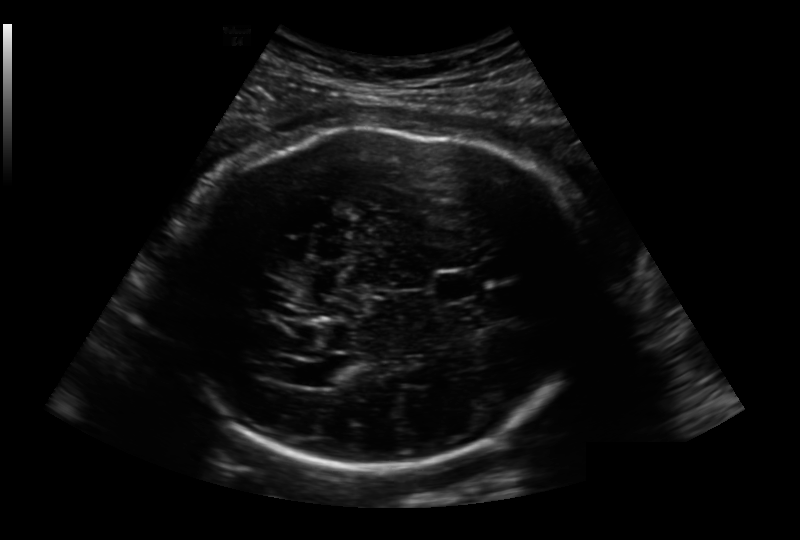
In this fetal head ultrasound, give bounding boxes for the head outline, cavum septum pellucidum (CSP), and lateral ventricle (LV), where visible. Image width: 188.6 mm.

Head: [174,125,596,469]
CSP: [432,264,488,305]
Lateral ventricle: [310,364,352,386]